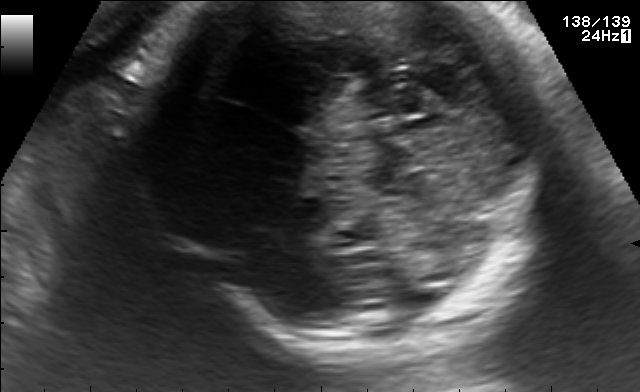
Fetal brain, trans-cerebellum plane. Give [x1,y1,x2,y2] bounding boxes for each visible structure among: fetal head, CSP, LV.

Head: [159,1,551,350]